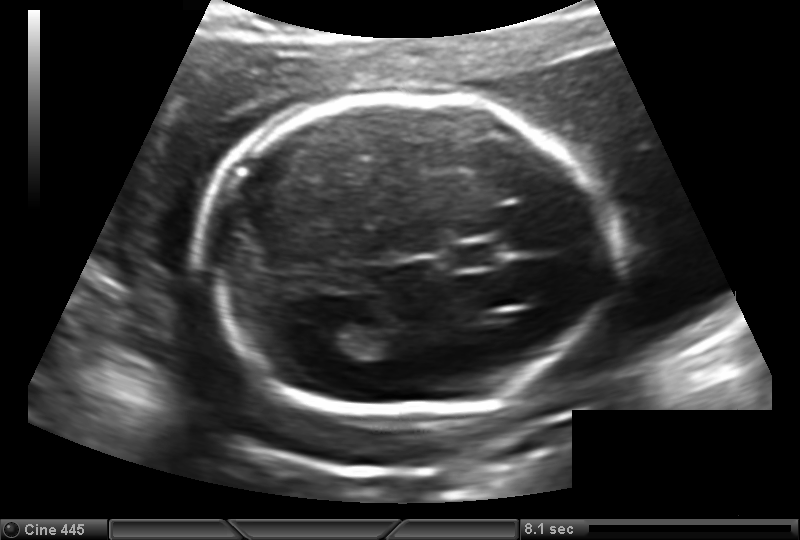
Estimate the fetal head circumference from this 2D ultrasound. Image width: 119.4 mm.

Head circumference: 180.6 mm.